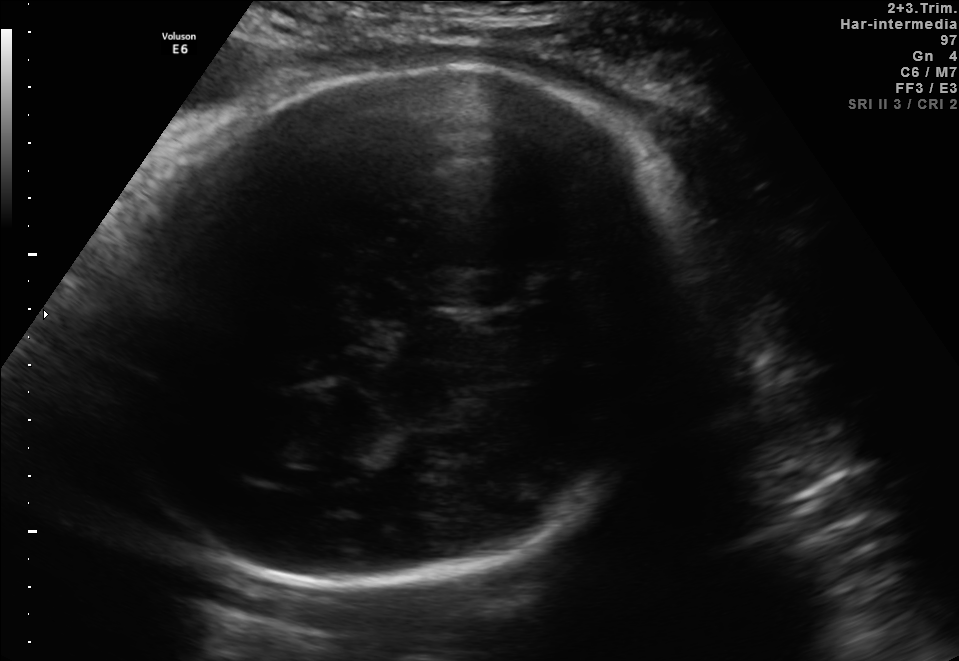
Fetal brain, trans-thalamic plane. Locate the fetal head.

Head: [74,70,705,583]